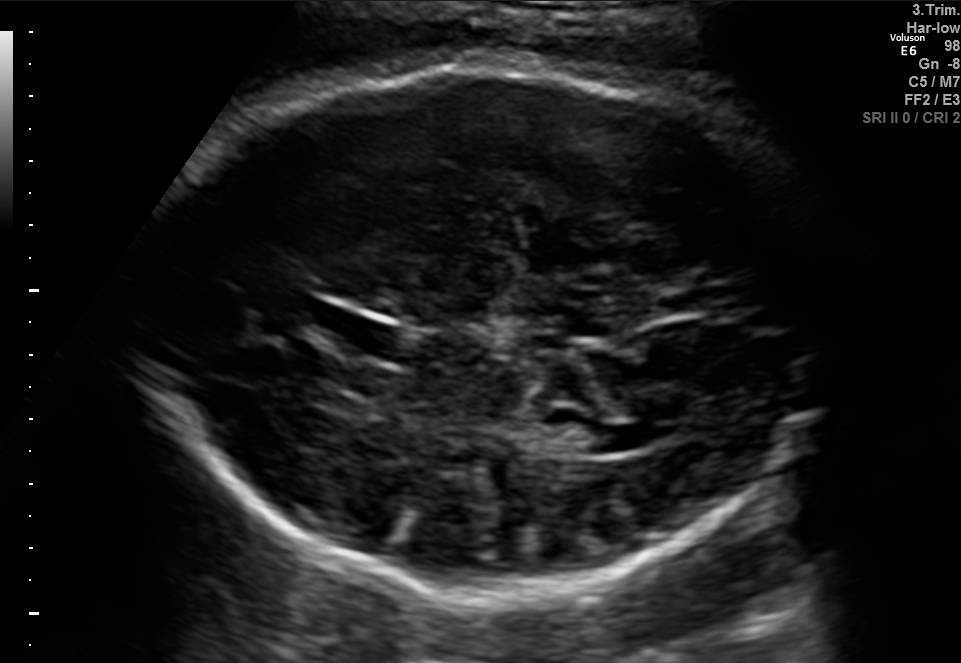
In this fetal brain, trans-thalamic plane, give the bounding box of the cavum septum pellucidum.

[328,309,419,369]